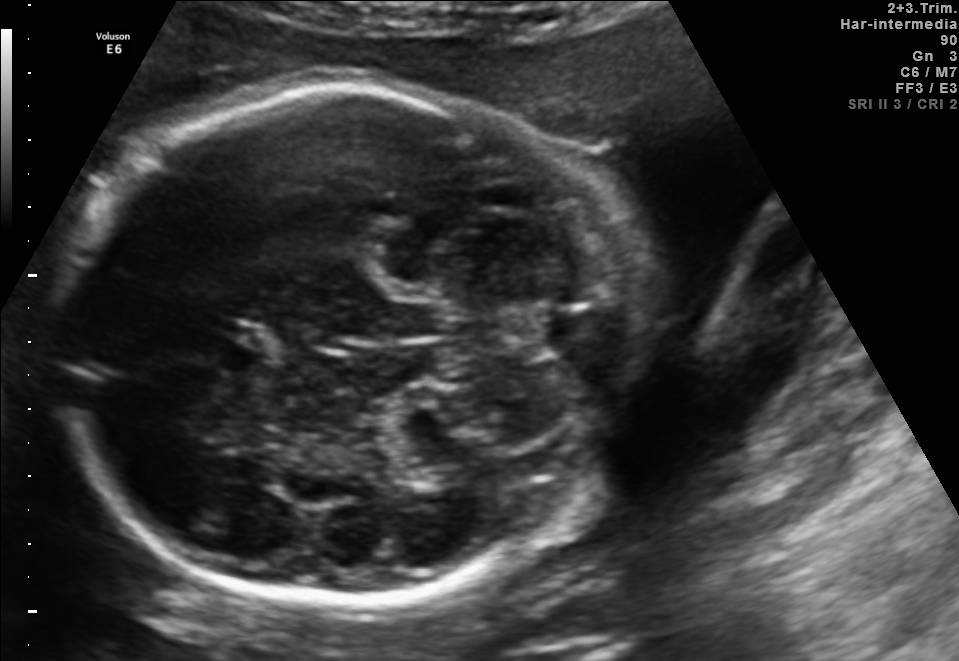
Fetal brain, trans-cerebellum plane. Give [x1,y1,x2,y2] bounding boxes for each visible structure among: fetal head, CSP, LV.

Head: [51,85,616,608]